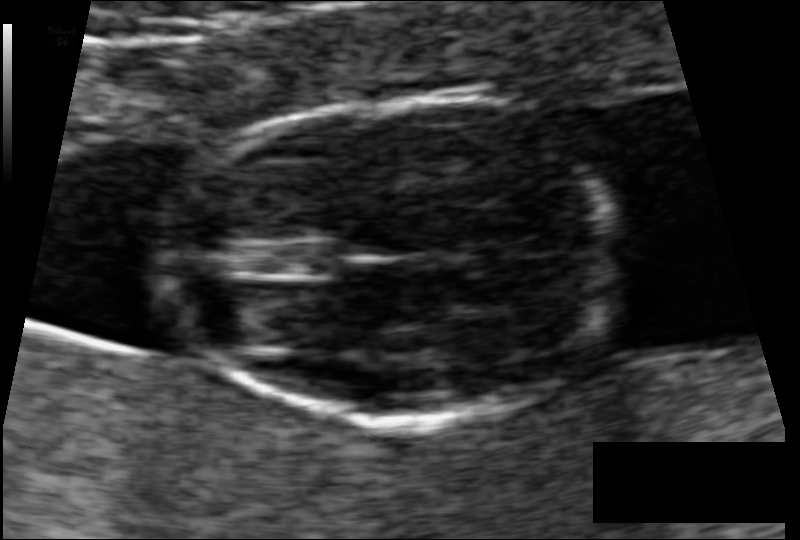
Estimate the fetal head circumference from this 2D ultrasound. Image width: 49.5 mm.

Head circumference: 77.4 mm.